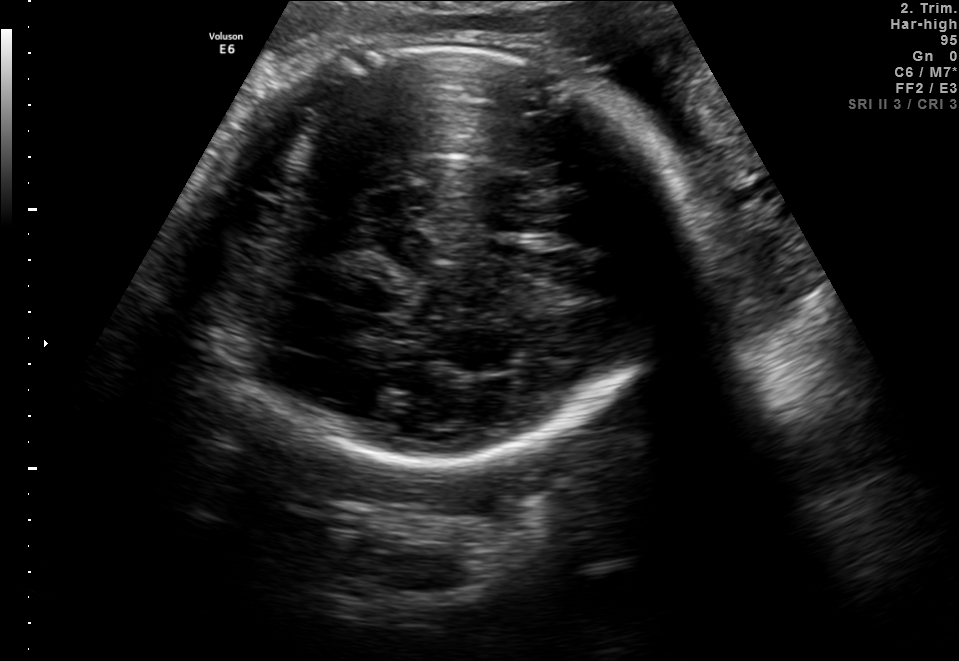
Fetal brain, trans-thalamic plane. Locate the fetal head and, if visible, the cavum septum pellucidum (CSP) and lateral ventricle (LV). Give bounding boxes as [x1,y1,x2,y2].

Head: [179,43,674,464]